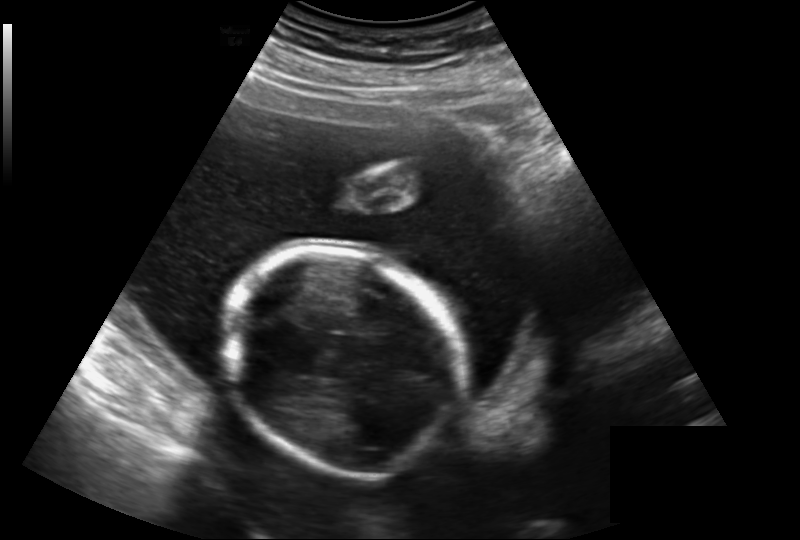
In this fetal head ultrasound, give bounding boxes for the head outline, cavum septum pellucidum (CSP), and lateral ventricle (LV), where visible. Image width: 175.3 mm.

Head: [222,251,466,474]